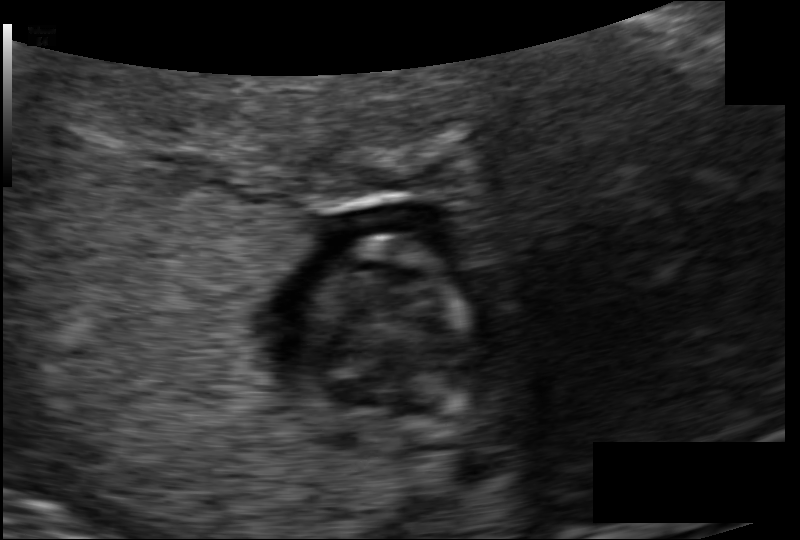
In this fetal head ultrasound, give bounding boxes for the head outline, cavum septum pellucidum (CSP), and lateral ventricle (LV), where visible. Image width: 78.7 mm.

Head: [306,237,467,432]